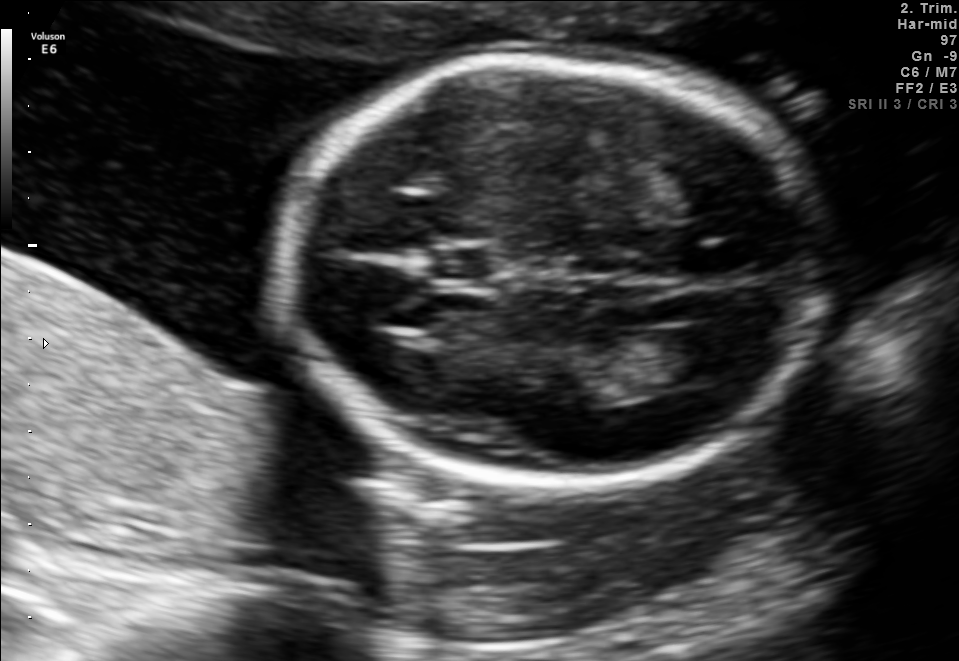
Fetal brain, trans-ventricular plane. Locate the lateral ventricle.

Lateral ventricle: [660,320,756,386]